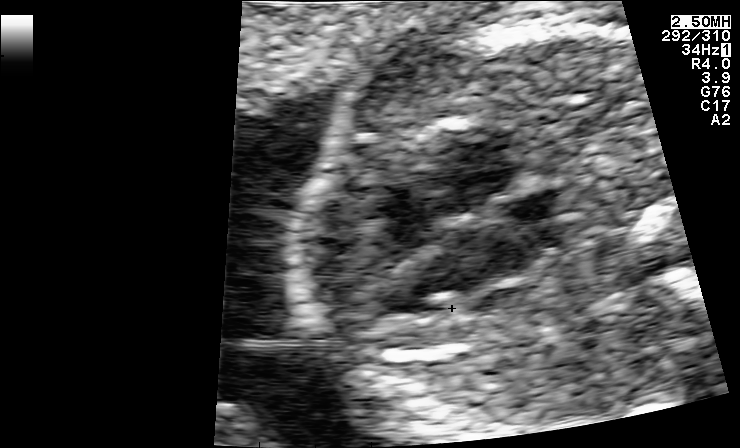
This is a 2D ultrasound frame. Does it show fetal abdomen, fetal brain, fetal femur, fetal thorax, maternal cervix, or other? If it's fetal brain and one of the three standard brain planes (trans-thalamic, trans-cerebellum, trans-ventricular), name which.

Fetal thorax